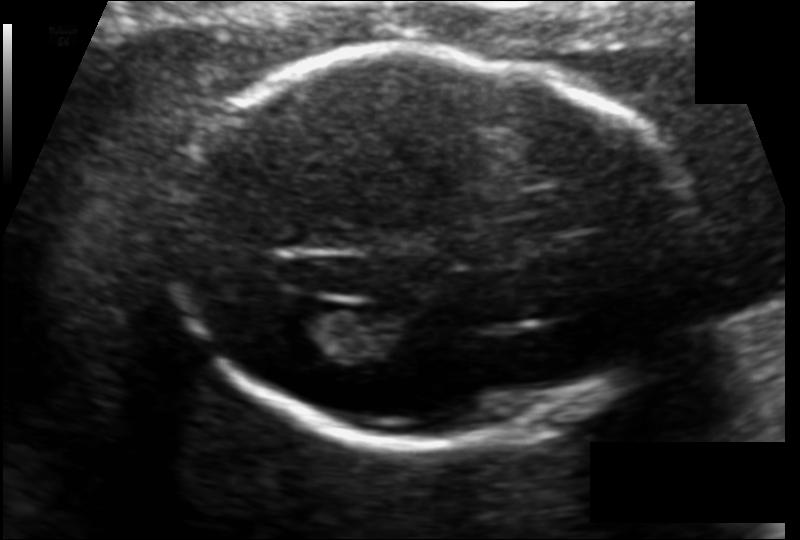
What is the fetal head circumference? Image width is 96.2 mm.

181.0 mm